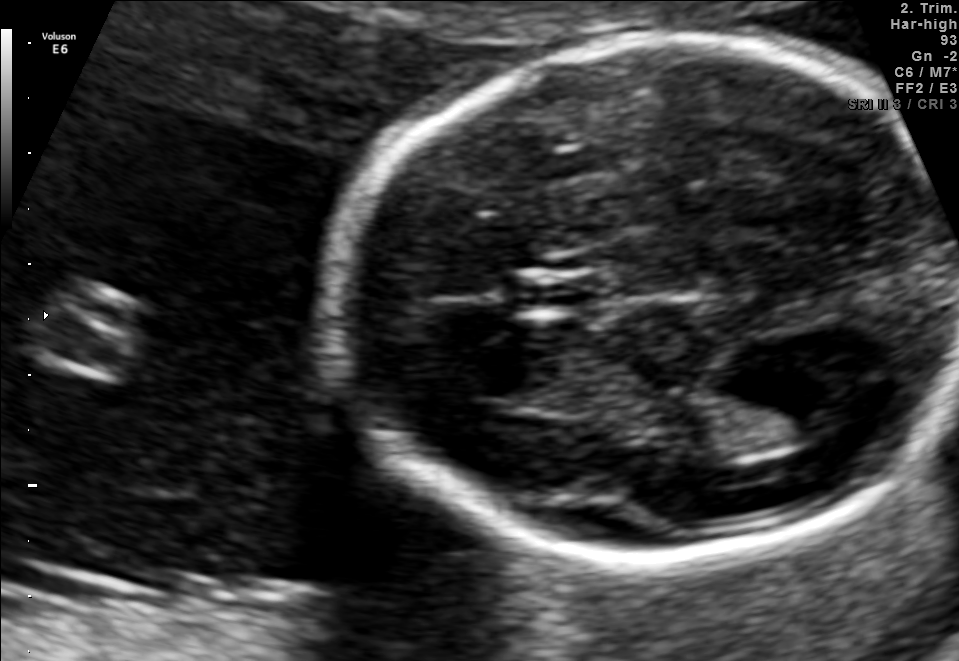
Fetal brain, trans-thalamic plane. Locate the fetal head and, if visible, the cavum septum pellucidum (CSP) and lateral ventricle (LV). Give bounding boxes as [x1,y1,x2,y2].

Head: [334,34,951,557]
CSP: [512,273,602,311]
Lateral ventricle: [696,373,843,467]